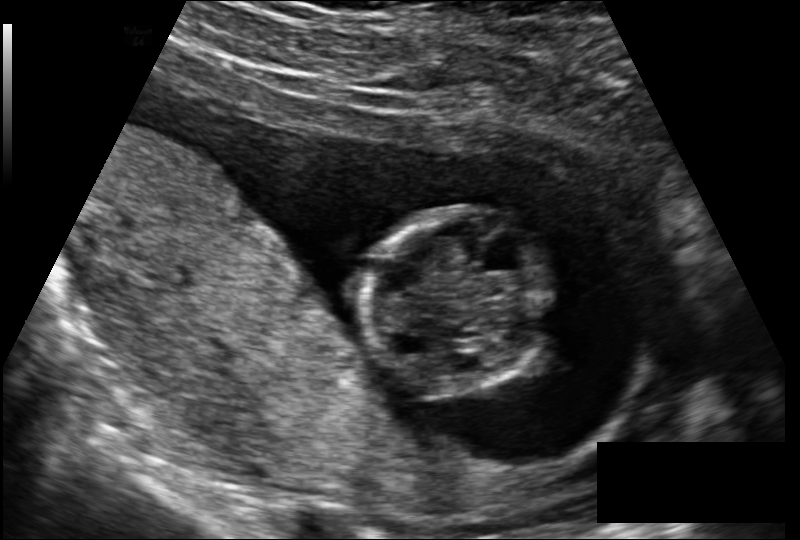
Estimate the fetal head circumference from this 2D ultrasound. Image width: 105.1 mm.

Head circumference: 82.3 mm.